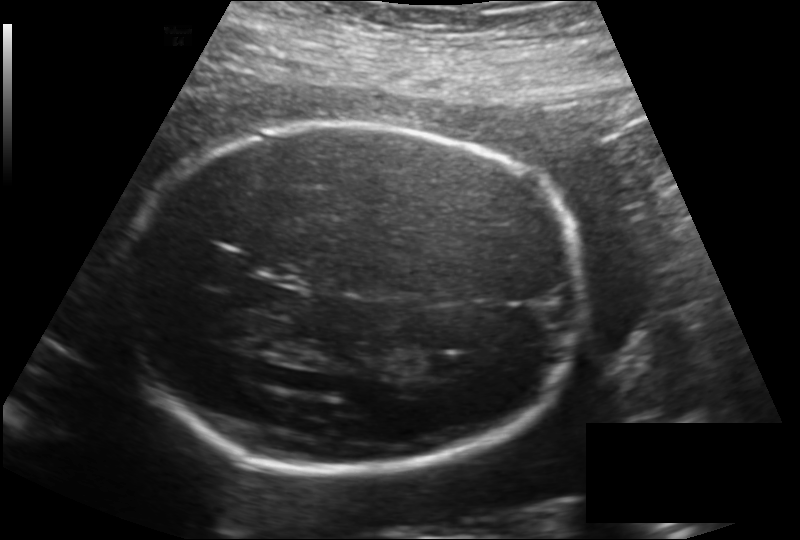
In this fetal head ultrasound, give the bounding box of the lateral ventricle. Image width: 149.9 mm.

[426,353,472,379]